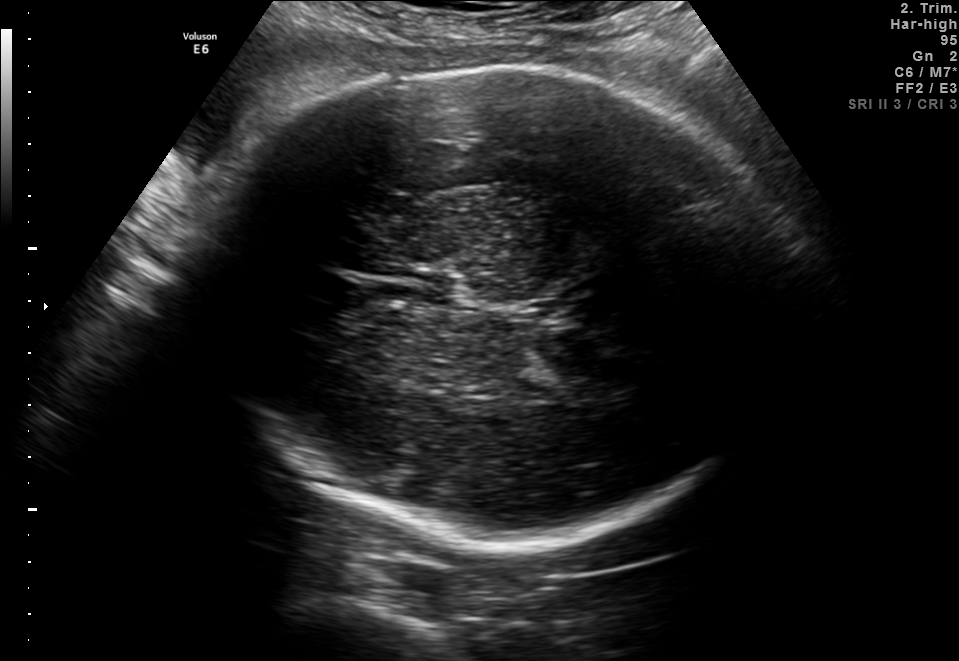
In this fetal brain, trans-thalamic plane, give bounding boxes for the head outline, cavum septum pellucidum (CSP), and lateral ventricle (LV), where visible.

Head: [203,67,800,548]